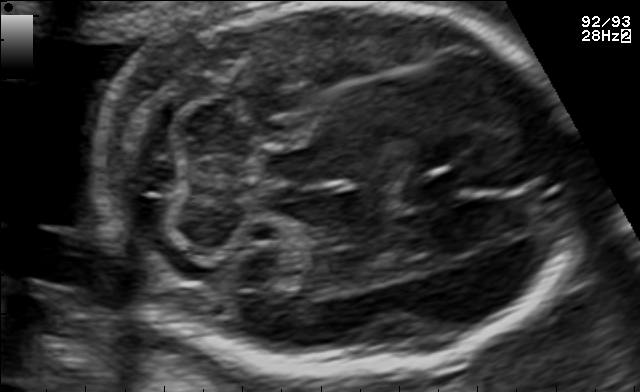
Fetal brain, trans-cerebellum plane. Locate the cavum septum pellucidum.

CSP: [412,161,476,208]